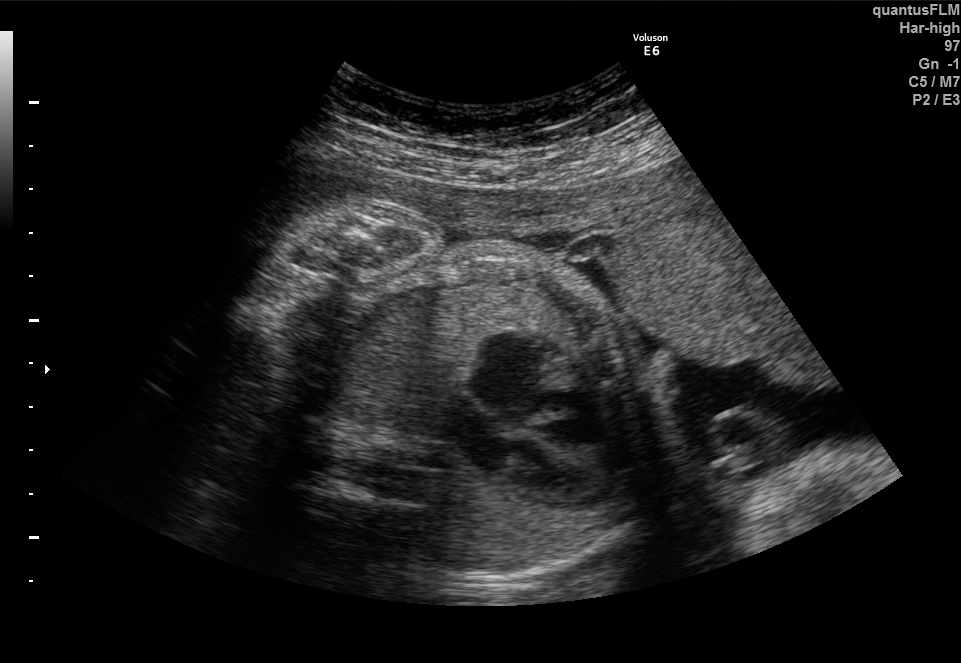
Which standard ultrasound plane is shown: fetal abdomen, fetal brain, fetal femur, fetal thorax, maternal cervix, or other? If it's fetal brain and one of the three standard brain planes (trans-thalamic, trans-cerebellum, trans-ventricular), name which.

Fetal thorax